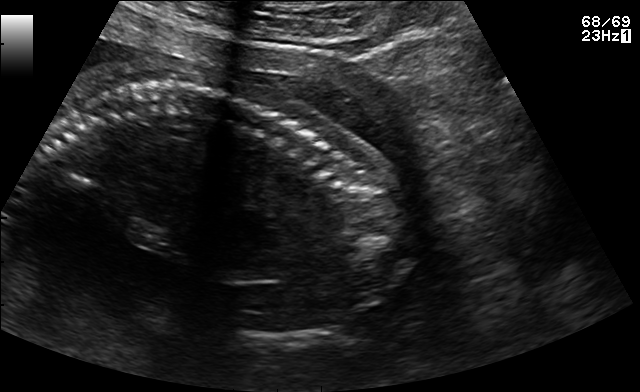
Which standard ultrasound plane is shown: fetal abdomen, fetal brain, fetal femur, fetal thorax, maternal cervix, or other? If it's fetal brain and one of the three standard brain planes (trans-thalamic, trans-cerebellum, trans-ventricular), name which.

Other